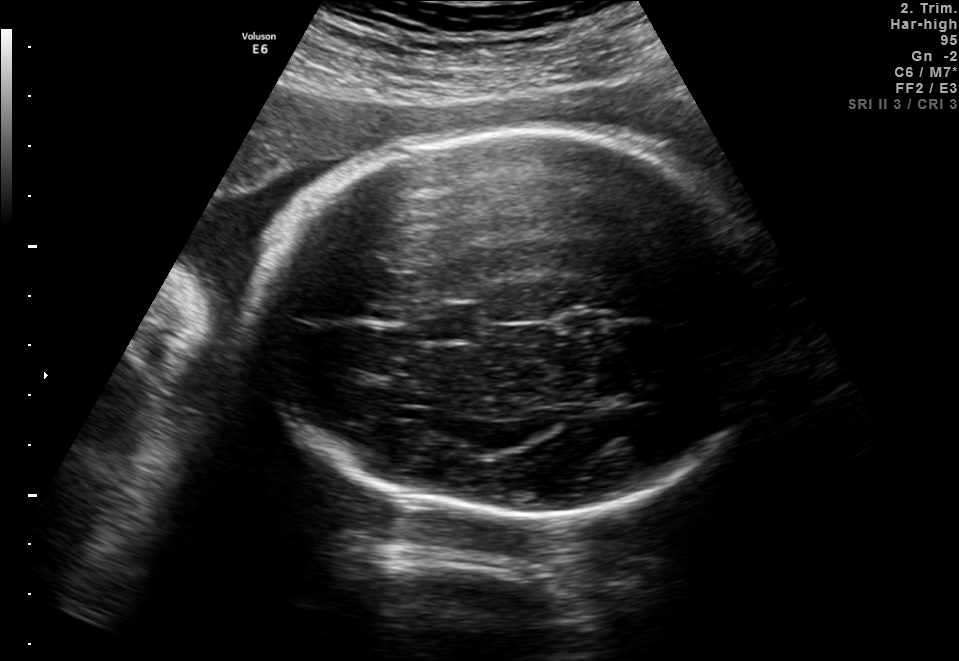
Classify this ultrasound image as one of these — fetal abdomen, fetal brain, fetal femur, fetal thorax, maternal cervix, or other. If it's fetal brain and one of the three standard brain planes (trans-thalamic, trans-cerebellum, trans-ventricular), name which.

Fetal brain (trans-thalamic plane)